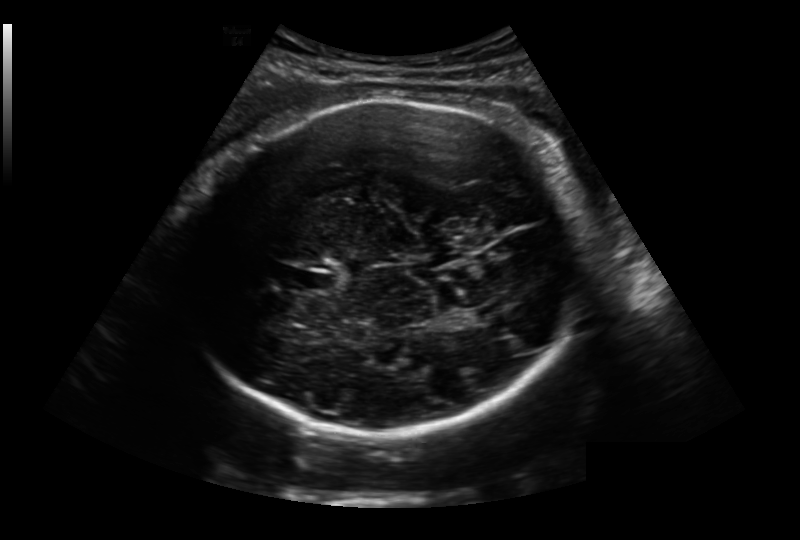
Measure the fetal head circumference shown in this ultrasound image. Image width: 188.7 mm.

Head circumference: 278.9 mm.